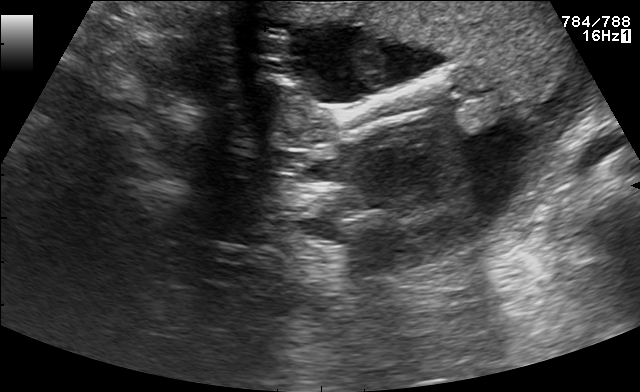
Classify this ultrasound image as one of these — fetal abdomen, fetal brain, fetal femur, fetal thorax, maternal cervix, or other. If it's fetal brain and one of the three standard brain planes (trans-thalamic, trans-cerebellum, trans-ventricular), name which.

Other